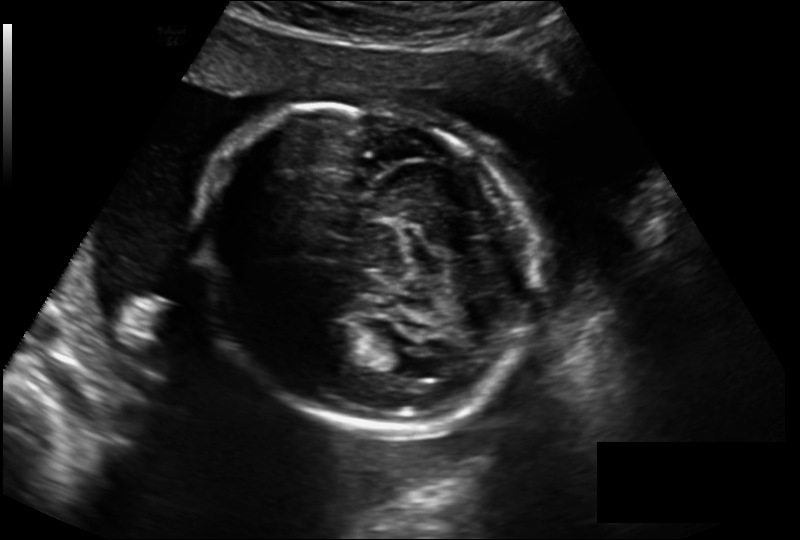
Estimate the fetal head circumference from this 2D ultrasound. Image width: 168.7 mm.

Head circumference: 229.4 mm.